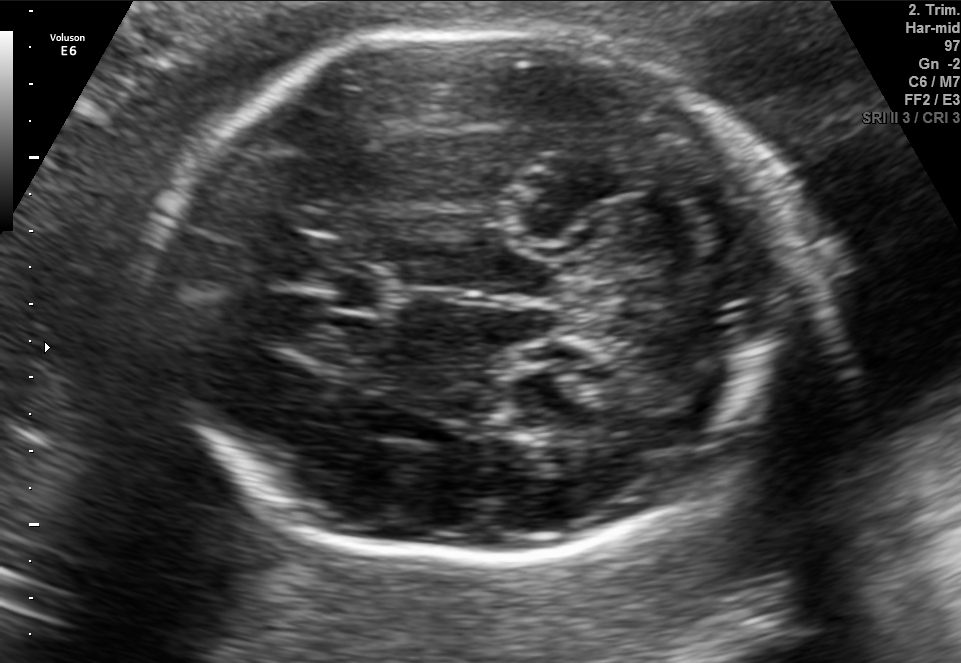
In this fetal brain, trans-cerebellum plane, give bounding boxes for the head outline, cavum septum pellucidum (CSP), and lateral ventricle (LV), where visible.

Head: [163,33,784,564]
CSP: [324,268,400,318]